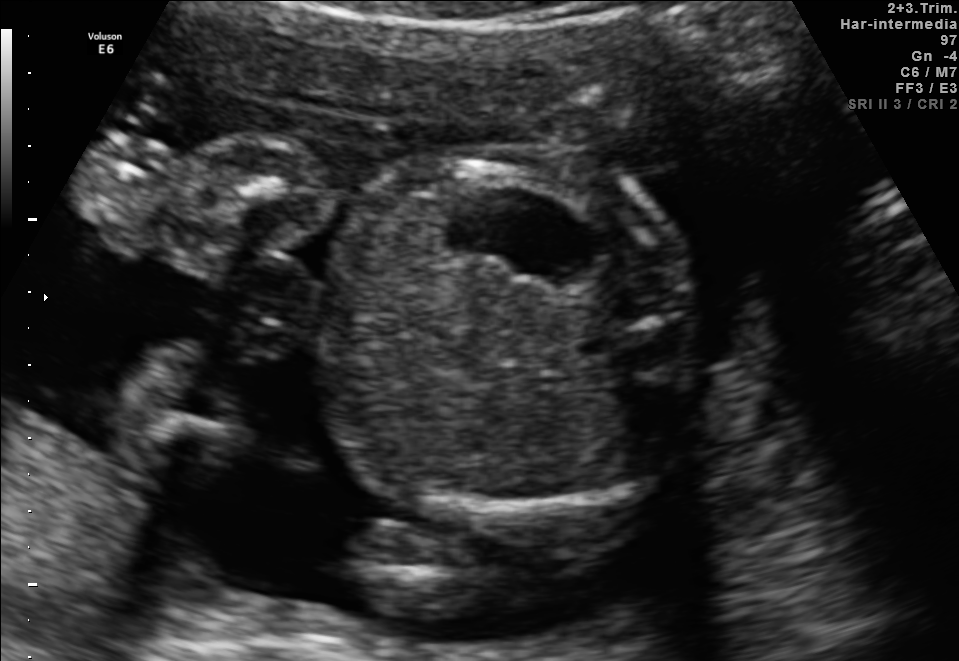
This is a 2D ultrasound frame. Does it show fetal abdomen, fetal brain, fetal femur, fetal thorax, maternal cervix, or other? If it's fetal brain and one of the three standard brain planes (trans-thalamic, trans-cerebellum, trans-ventricular), name which.

Fetal abdomen